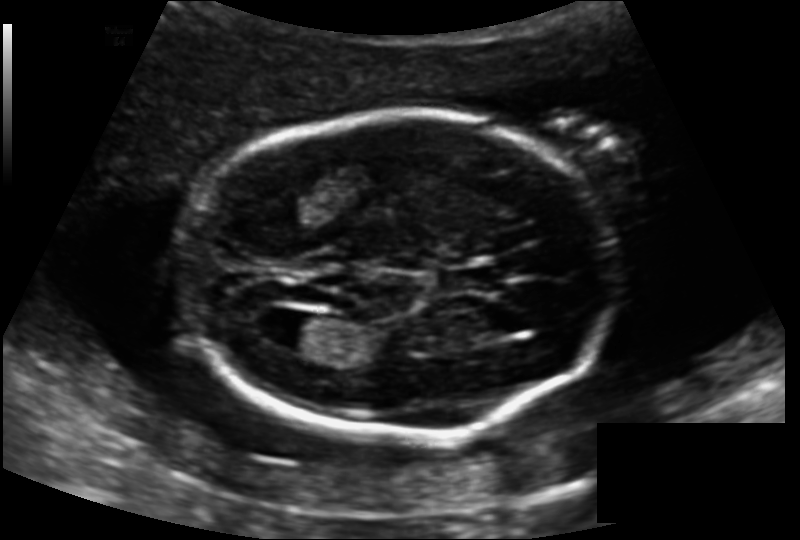
Fetal head ultrasound. Image width: 111.5 mm. Where is the fetal head?

Head bounding box: [183,112,614,435]